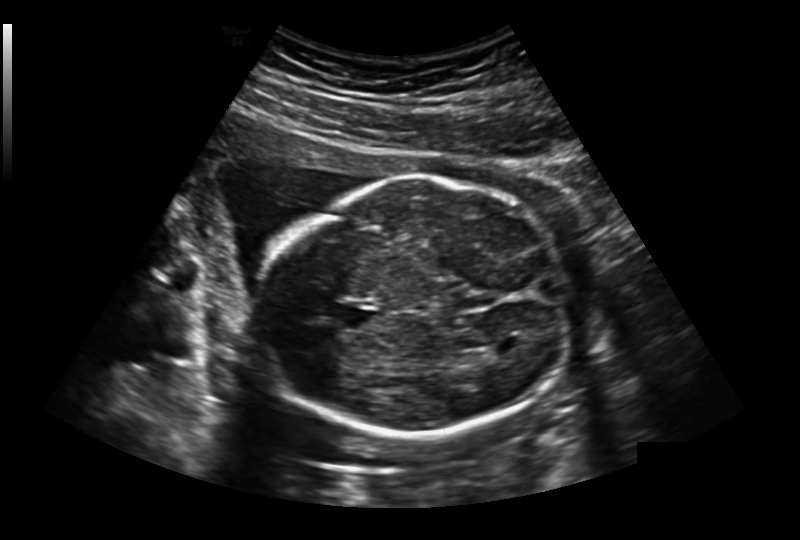
In this fetal head ultrasound, give the bounding box of the cavum septum pellucidum. Image width: 188.6 mm.

[336,304,375,330]